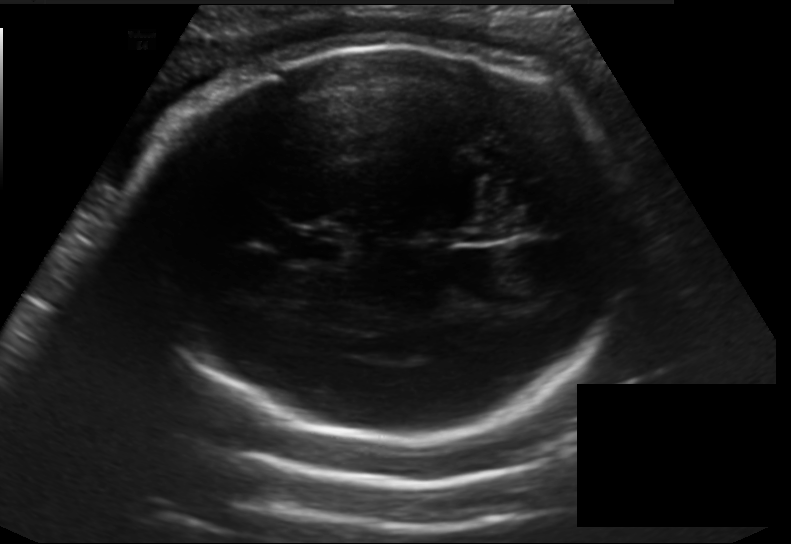
Fetal head ultrasound. Image width: 156.8 mm. Where is the fetal head?

Head bounding box: [135,41,629,444]